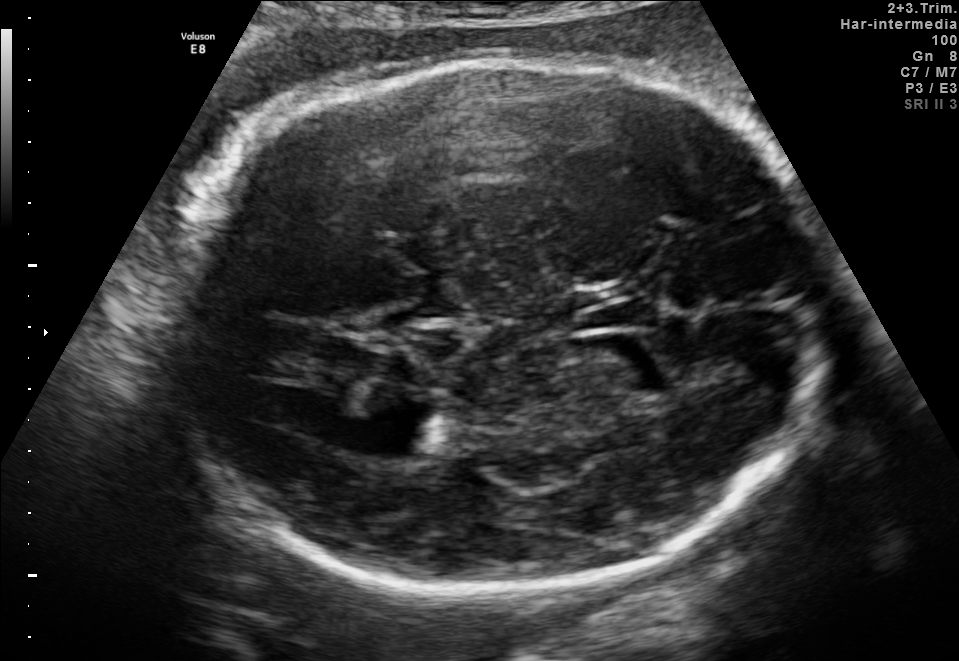
Classify this ultrasound image as one of these — fetal abdomen, fetal brain, fetal femur, fetal thorax, maternal cervix, or other. If it's fetal brain and one of the three standard brain planes (trans-thalamic, trans-cerebellum, trans-ventricular), name which.

Fetal brain (trans-thalamic plane)